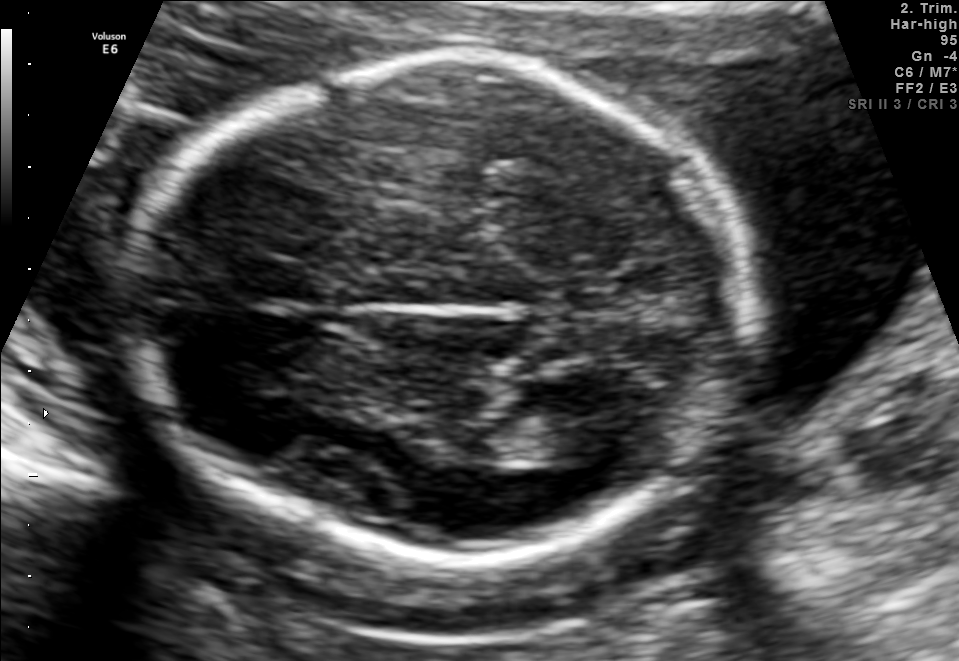
Fetal brain, trans-thalamic plane. Give [x1,y1,x2,y2] bounding boxes for each visible structure among: fetal head, CSP, LV.

Head: [126,64,757,561]
Lateral ventricle: [515,409,619,469]